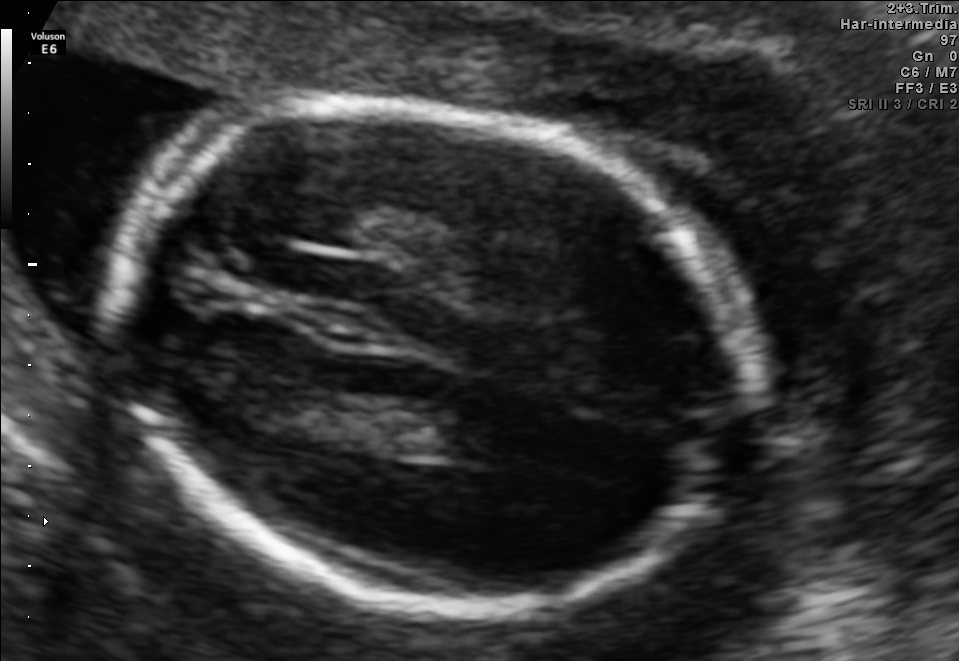
In this fetal brain, trans-thalamic plane, give the bounding box of the fetal head.

[102,100,743,615]